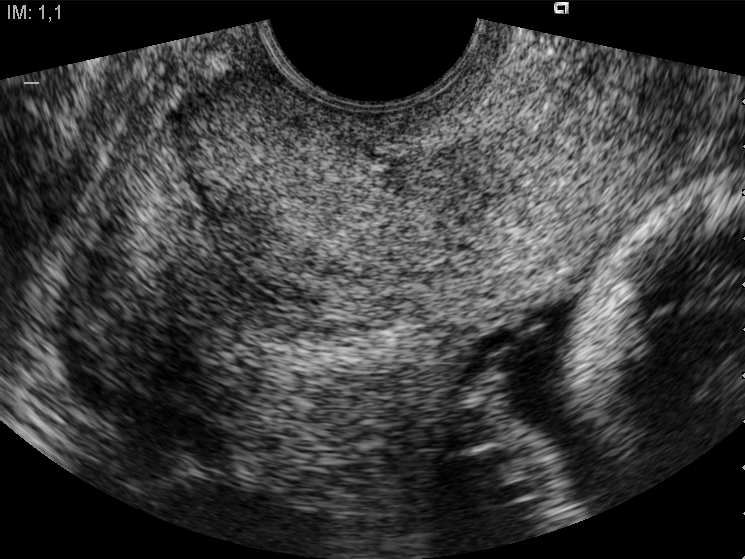
Identify the standard plane in this ultrasound image: fetal abdomen, fetal brain, fetal femur, fetal thorax, maternal cervix, or other. If it's fetal brain and one of the three standard brain planes (trans-thalamic, trans-cerebellum, trans-ventricular), name which.

Maternal cervix